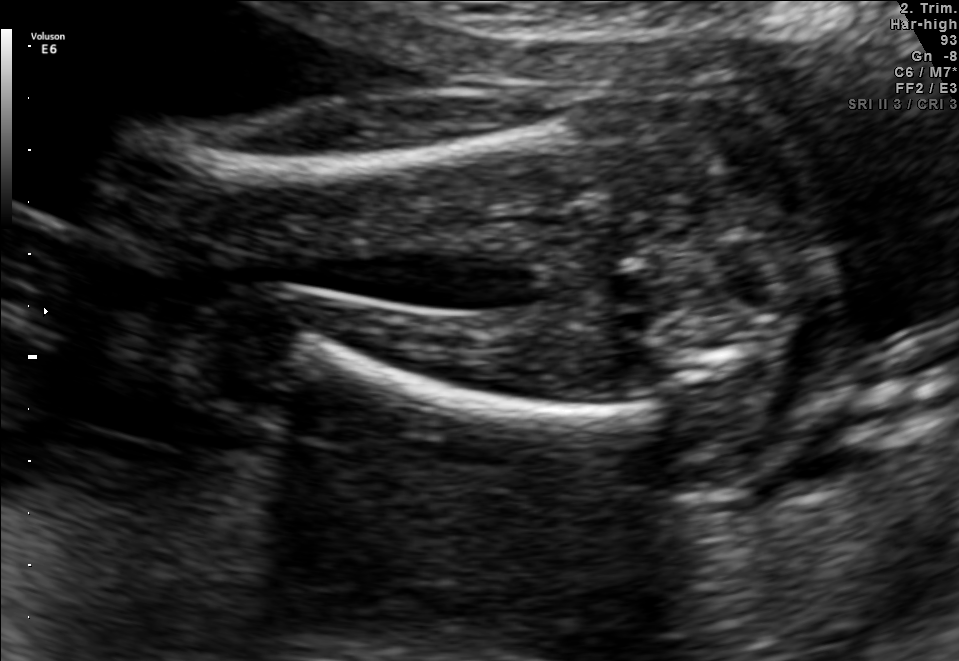
Which standard ultrasound plane is shown: fetal abdomen, fetal brain, fetal femur, fetal thorax, maternal cervix, or other? If it's fetal brain and one of the three standard brain planes (trans-thalamic, trans-cerebellum, trans-ventricular), name which.

Fetal femur